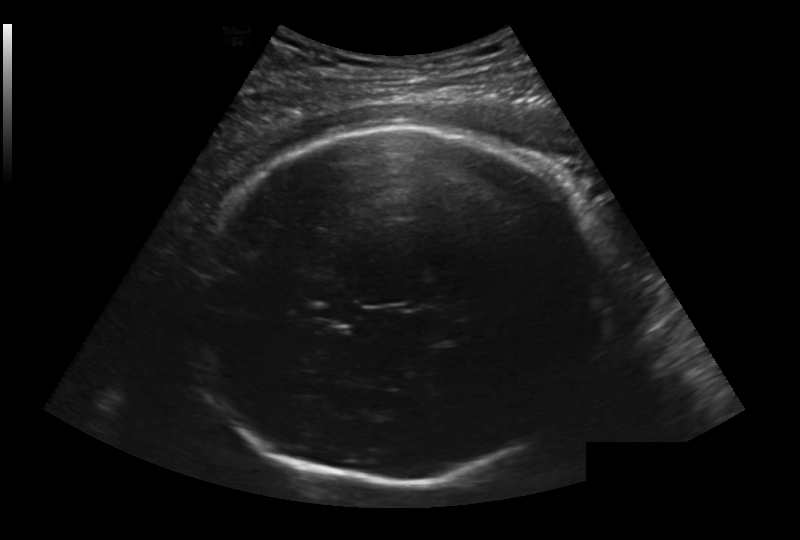
Fetal head ultrasound. Image width: 188.7 mm. Locate the fetal head.

Head: [198,125,607,485]